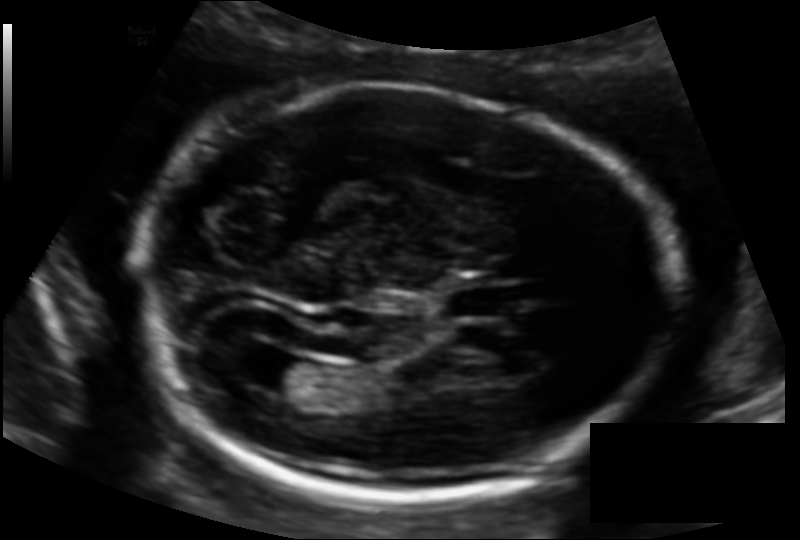
Fetal head ultrasound. Image width: 103.6 mm. Where is the fetal head?

Head bounding box: [148,84,667,498]